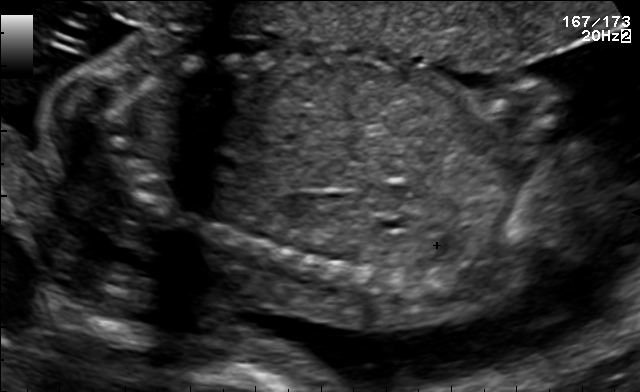
Classify this ultrasound image as one of these — fetal abdomen, fetal brain, fetal femur, fetal thorax, maternal cervix, or other. If it's fetal brain and one of the three standard brain planes (trans-thalamic, trans-cerebellum, trans-ventricular), name which.

Other